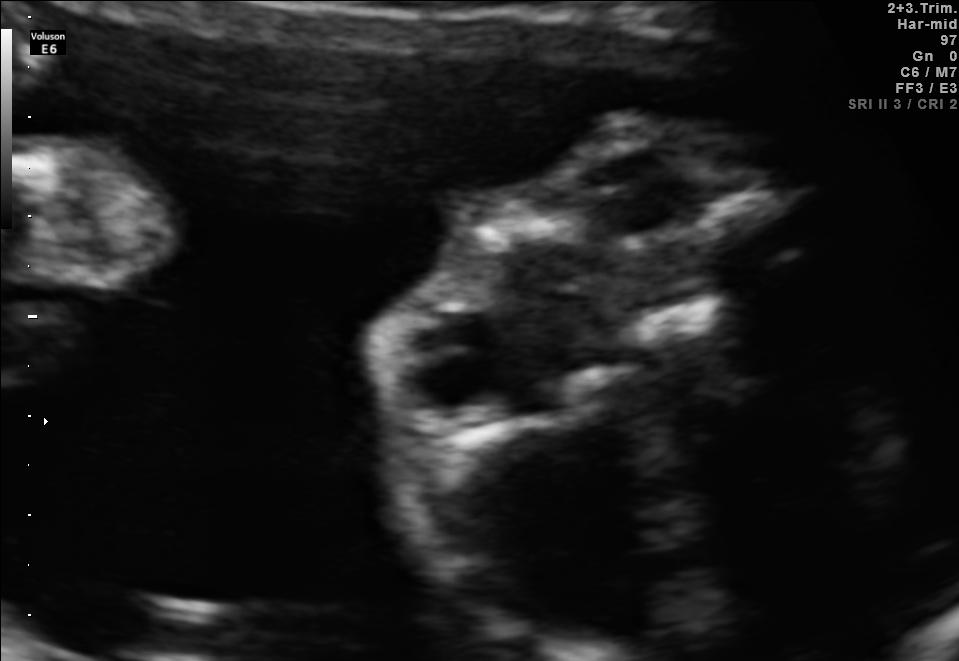
Which standard ultrasound plane is shown: fetal abdomen, fetal brain, fetal femur, fetal thorax, maternal cervix, or other? If it's fetal brain and one of the three standard brain planes (trans-thalamic, trans-cerebellum, trans-ventricular), name which.

Other